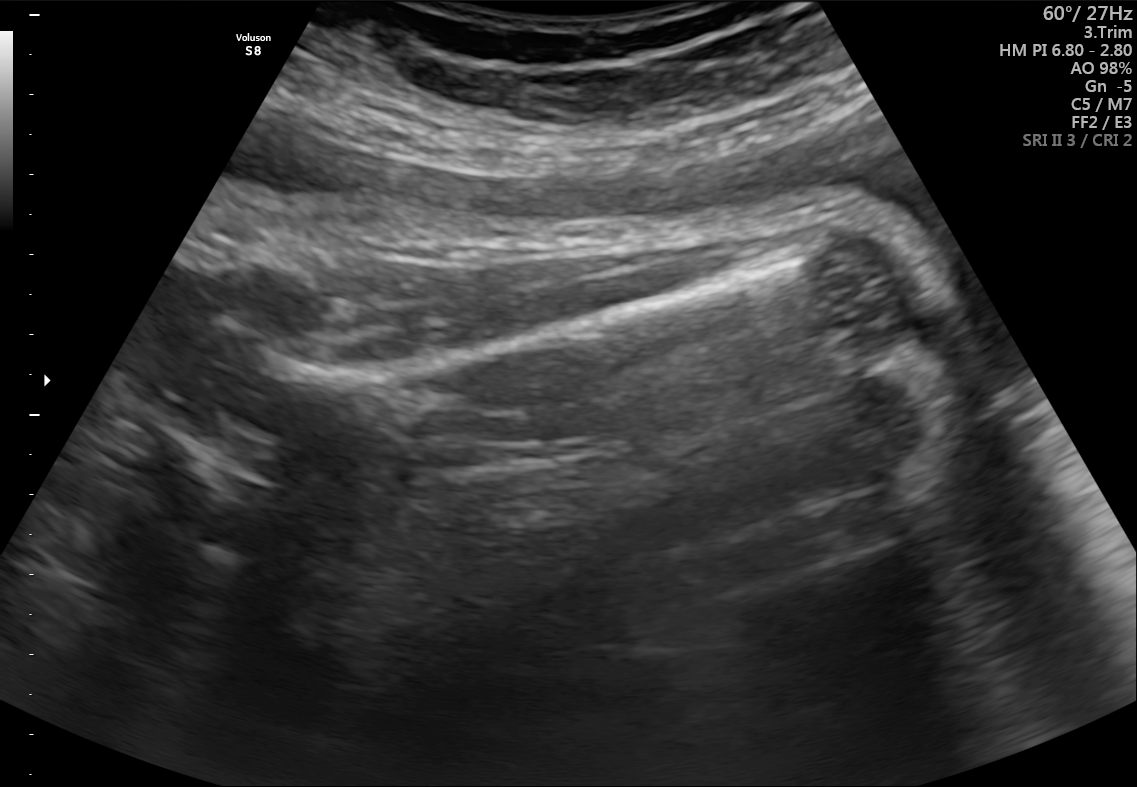
Classify this ultrasound image as one of these — fetal abdomen, fetal brain, fetal femur, fetal thorax, maternal cervix, or other. If it's fetal brain and one of the three standard brain planes (trans-thalamic, trans-cerebellum, trans-ventricular), name which.

Fetal femur